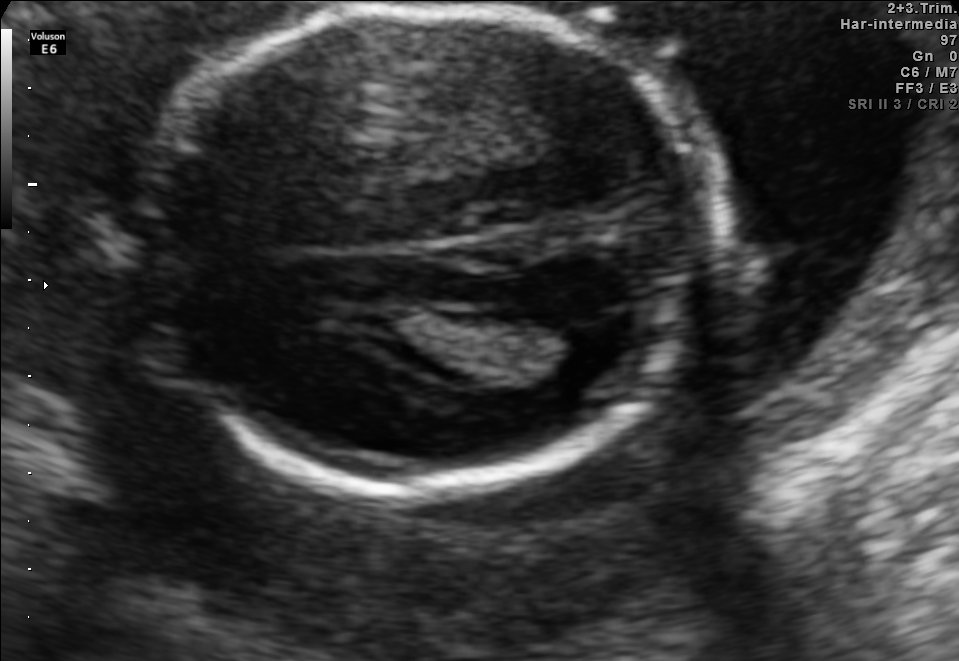
Fetal brain, trans-thalamic plane. Locate the fetal head and, if visible, the cavum septum pellucidum (CSP) and lateral ventricle (LV). Give bounding boxes as [x1,y1,x2,y2].

Head: [147,7,708,492]